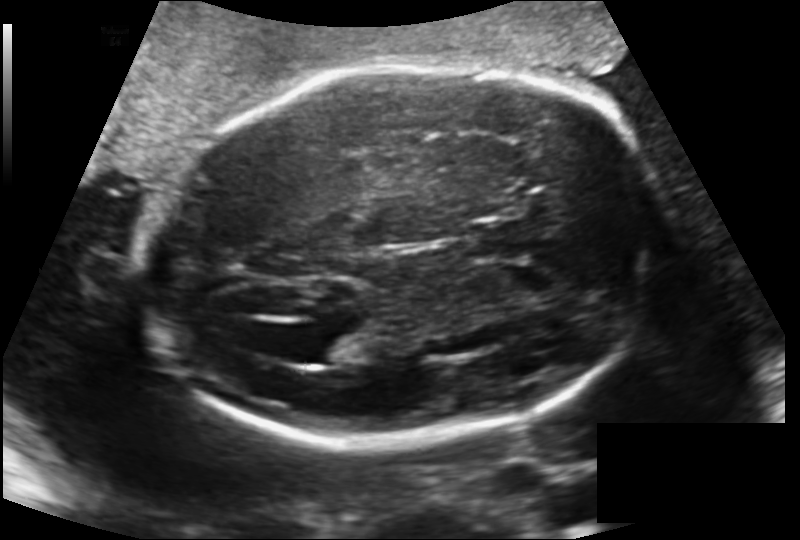
Fetal head ultrasound. Image width: 136.0 mm. Locate the cavum septum pellucidum.

CSP: [467,216,534,262]